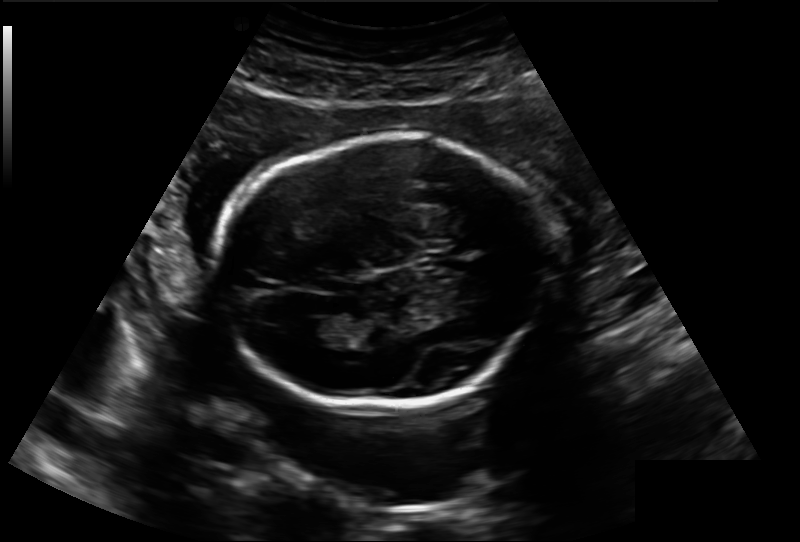
Estimate the fetal head circumference from this 2D ultrasound.

Head circumference: 183.7 mm (image width 150.3 mm).